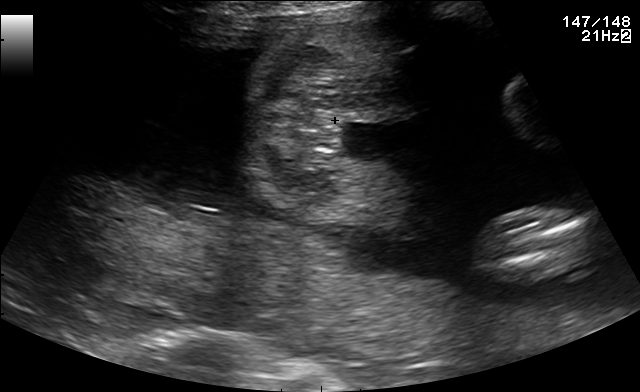
This is a 2D ultrasound frame. Does it show fetal abdomen, fetal brain, fetal femur, fetal thorax, maternal cervix, or other? If it's fetal brain and one of the three standard brain planes (trans-thalamic, trans-cerebellum, trans-ventricular), name which.

Other